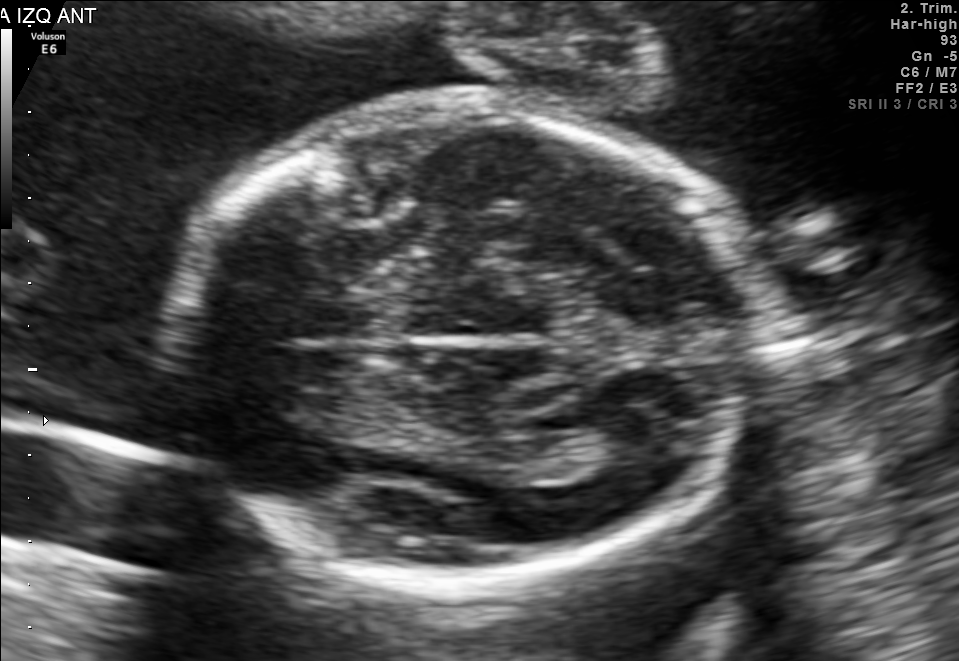
Fetal brain, trans-thalamic plane. Give [x1,y1,x2,y2] bounding boxes for each visible structure among: fetal head, CSP, LV.

Head: [177,103,750,584]
Lateral ventricle: [559,422,657,480]